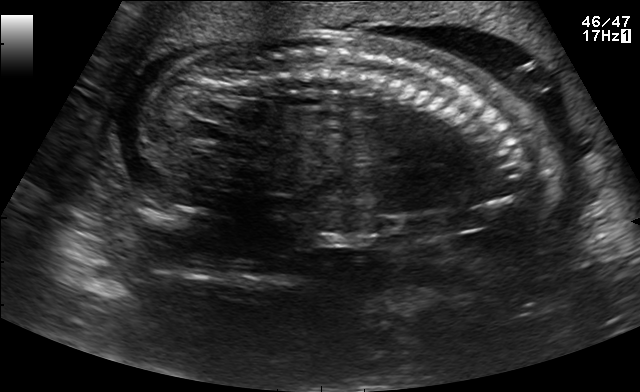
Which standard ultrasound plane is shown: fetal abdomen, fetal brain, fetal femur, fetal thorax, maternal cervix, or other? If it's fetal brain and one of the three standard brain planes (trans-thalamic, trans-cerebellum, trans-ventricular), name which.

Other